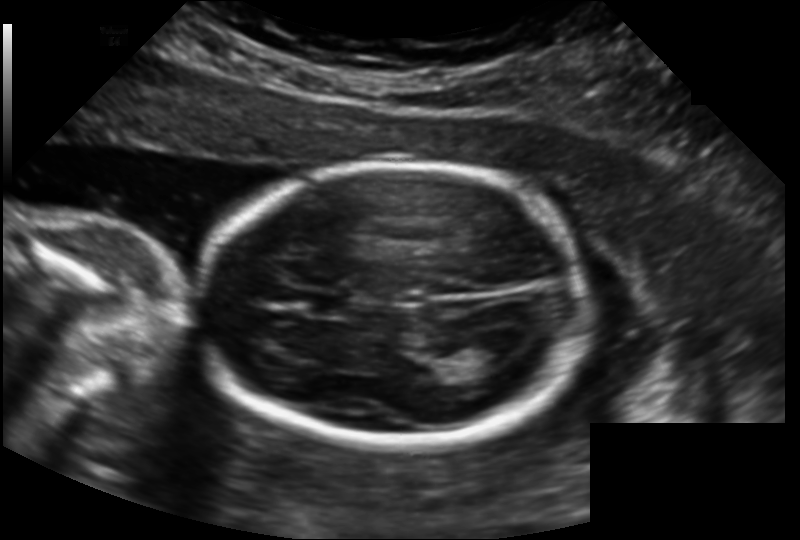
Fetal head ultrasound. Image width: 126.2 mm. Where is the lateral ventricle?

Lateral ventricle bounding box: [459,328,521,375]